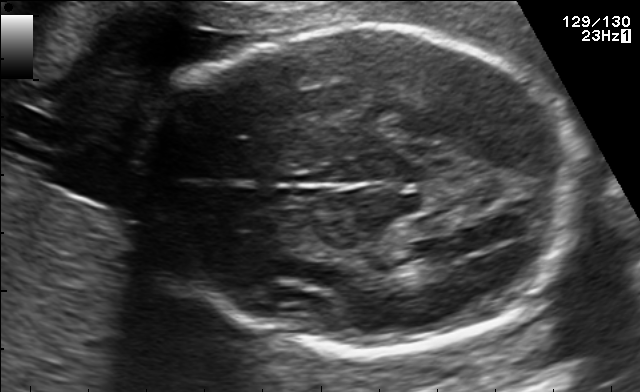
Fetal brain, trans-ventricular plane. Where is the fetal head?

Head bounding box: [138,21,590,357]